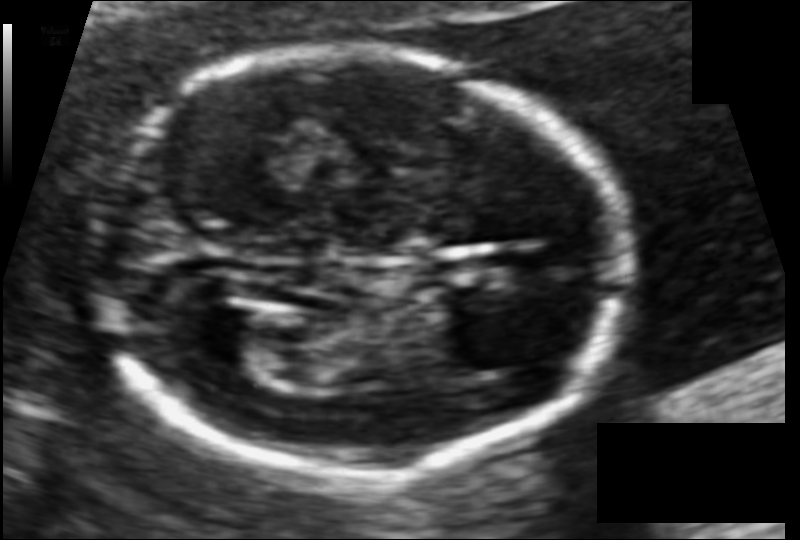
Fetal head ultrasound. Image width: 69.9 mm. Where is the lateral ventricle?

Lateral ventricle bounding box: [180,298,276,373]